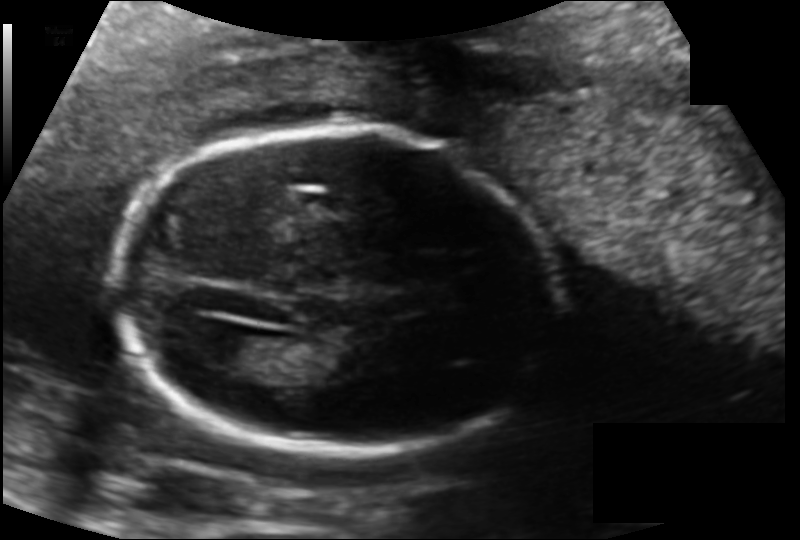
In this fetal head ultrasound, give the bounding box of the lateral ventricle. Image width: 107.0 mm.

[197,329,267,375]